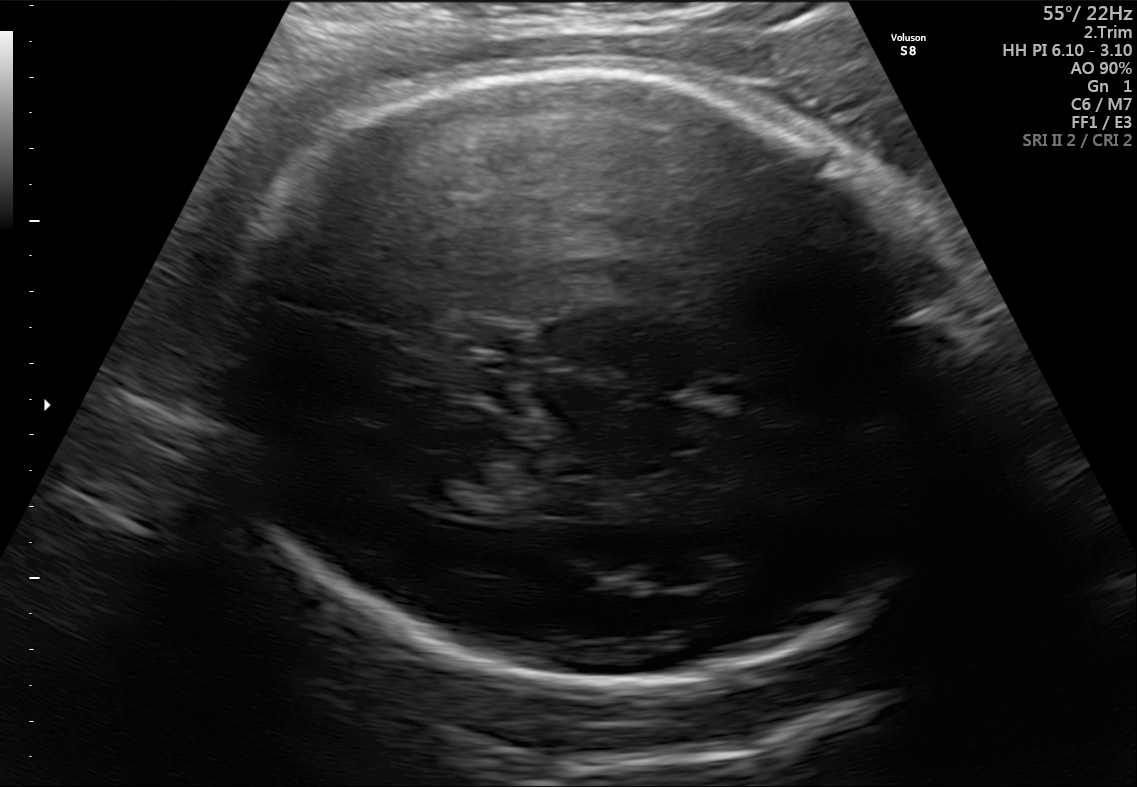
Fetal brain, trans-thalamic plane. Locate the fetal head and, if visible, the cavum septum pellucidum (CSP) and lateral ventricle (LV). Give bounding boxes as [x1,y1,x2,y2].

Head: [213,70,988,681]